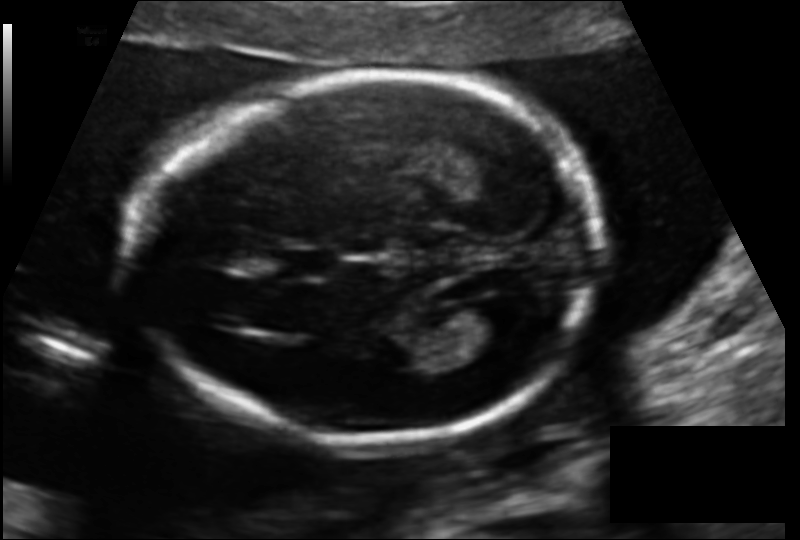
Measure the fetal head circumference shown in this ultrasound image. Image width: 100.2 mm.

Head circumference: 171.6 mm.